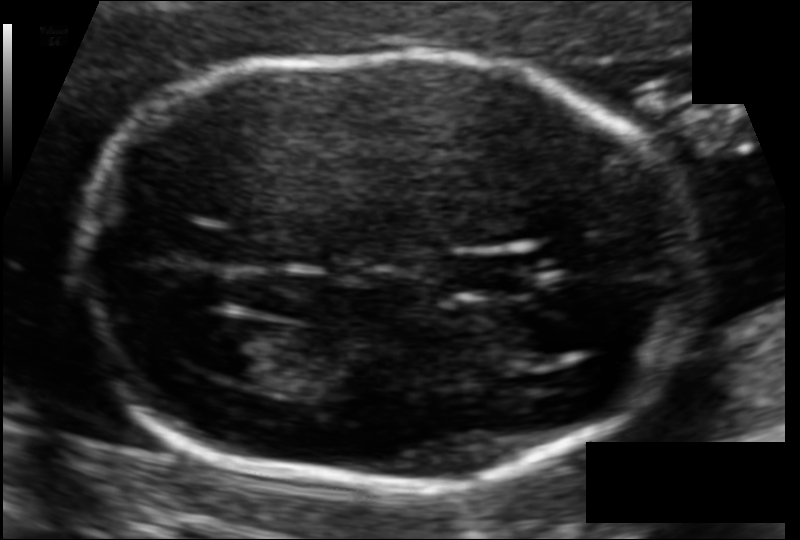
Fetal head ultrasound. Image width: 73.9 mm. Locate the fetal head and, if visible, the cavum septum pellucidum (CSP) and lateral ventricle (LV). Give bounding boxes as [x1,y1,x2,y2].

Head: [81,56,701,486]
CSP: [447,254,529,292]
Lateral ventricle: [197,311,296,388]